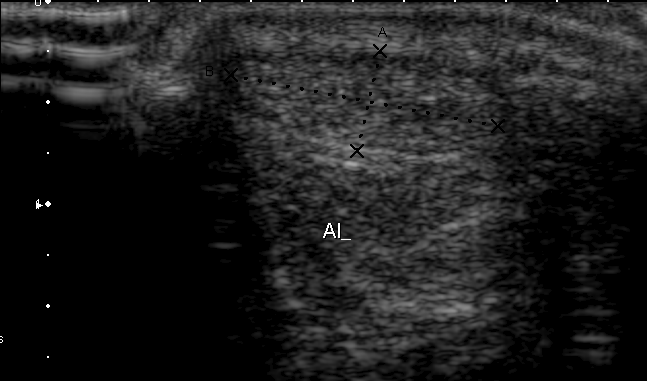
Identify the standard plane in this ultrasound image: fetal abdomen, fetal brain, fetal femur, fetal thorax, maternal cervix, or other. If it's fetal brain and one of the three standard brain planes (trans-thalamic, trans-cerebellum, trans-ventricular), name which.

Other